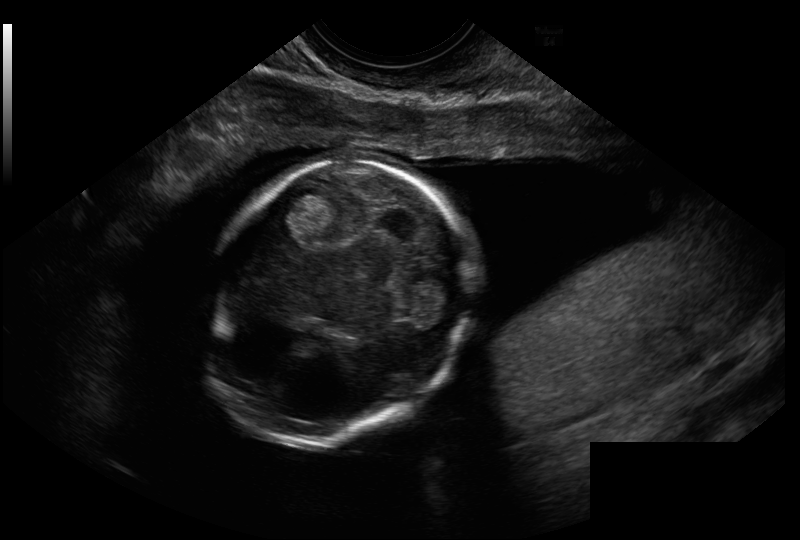
From this fetal ultrasound, estimate the head circumference (image width 91.5 mm).

Head circumference: 101.2 mm.